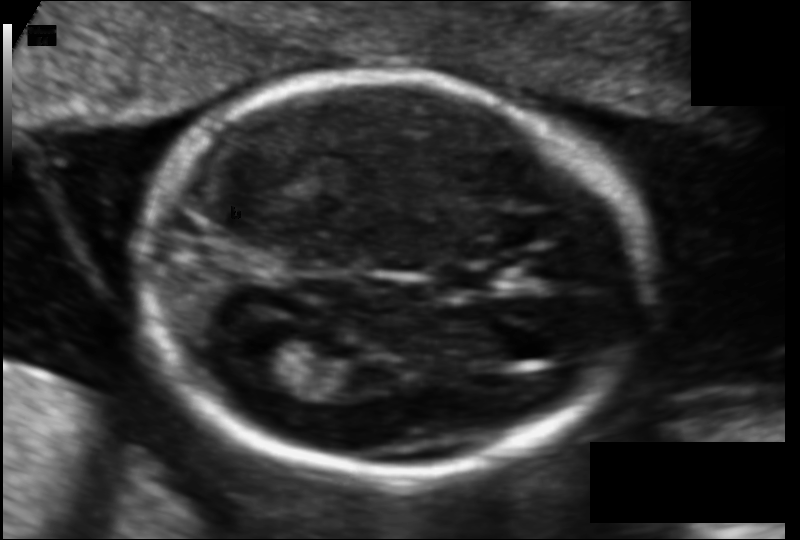
Fetal head ultrasound. Image width: 83.2 mm. Locate the fetal head.

Head: [136,74,644,475]